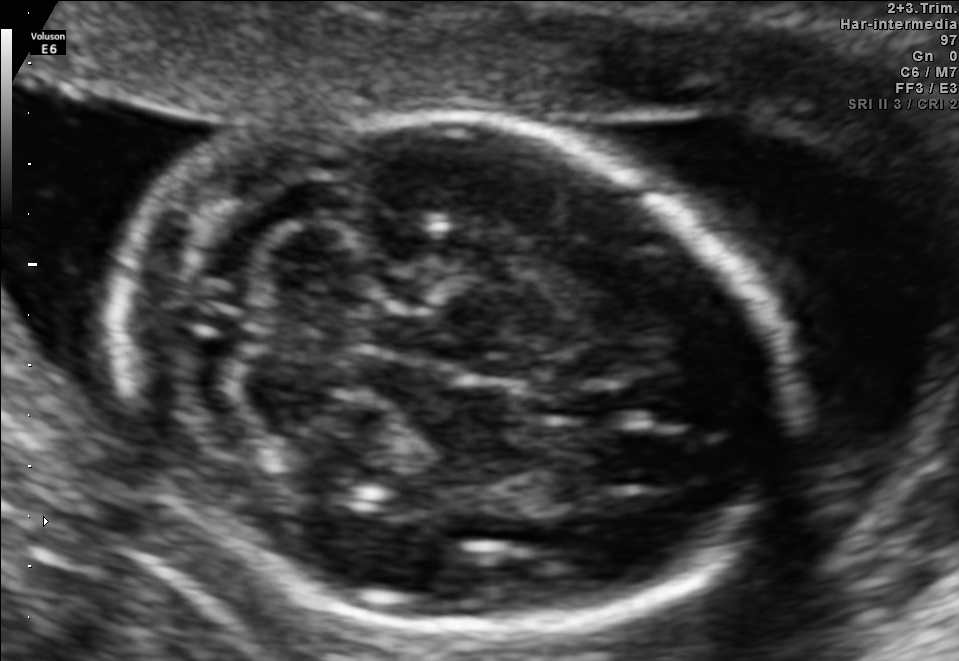
Fetal brain, trans-cerebellum plane. Where is the fetal head?

Head bounding box: [107,109,796,632]